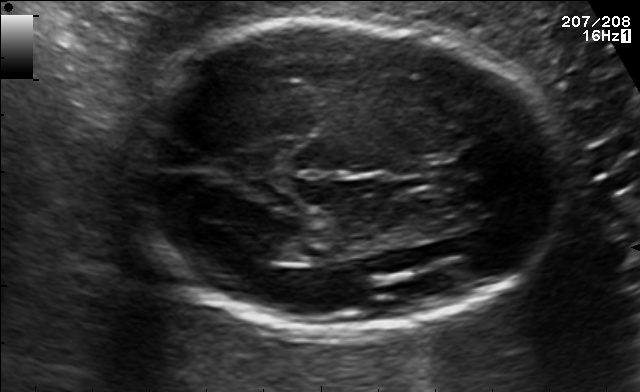
Fetal brain, trans-thalamic plane. Locate the lateral ventricle.

Lateral ventricle: [259,237,314,263]